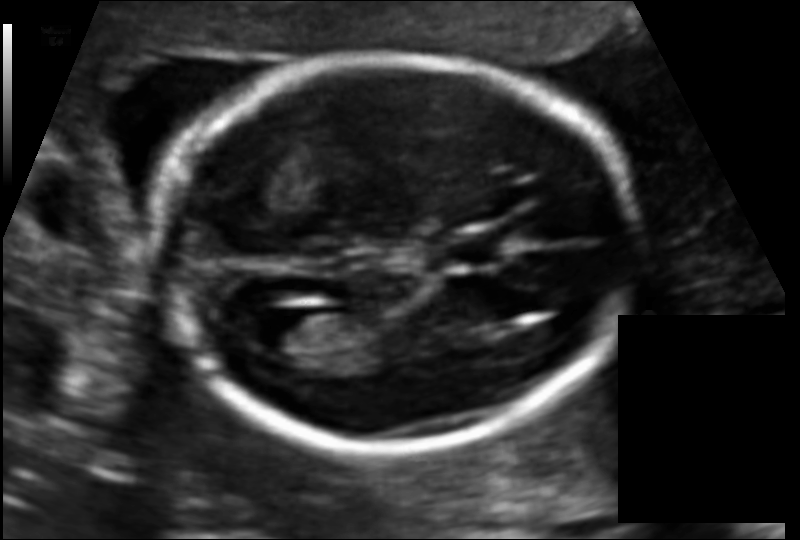
Fetal head ultrasound. Image width: 87.1 mm. Locate the fetal head.

Head: [158,55,636,446]